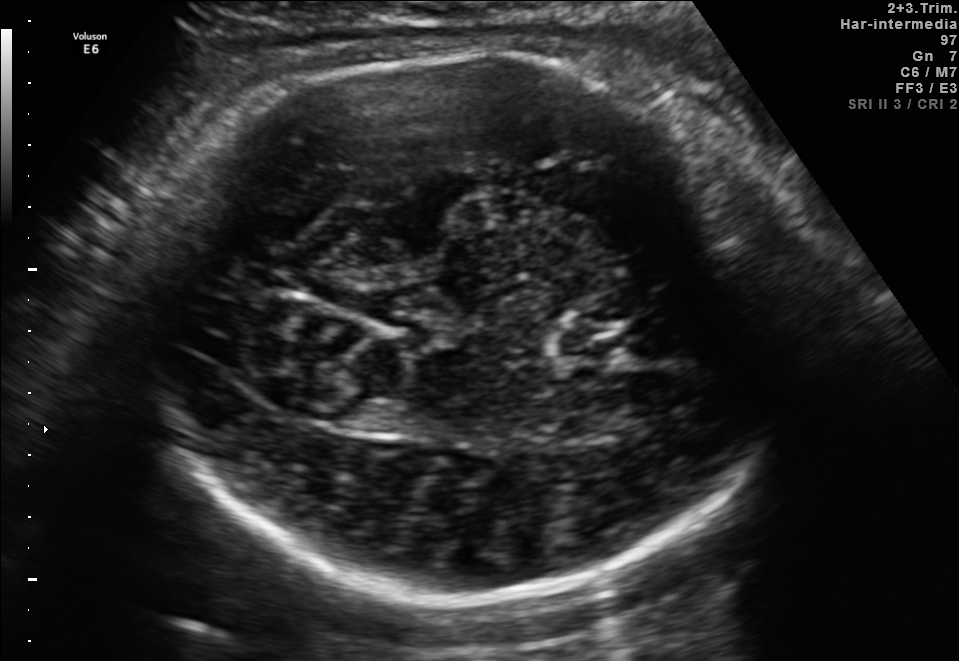
In this fetal brain, trans-thalamic plane, give the bounding box of the fetal head.

[140,51,797,594]